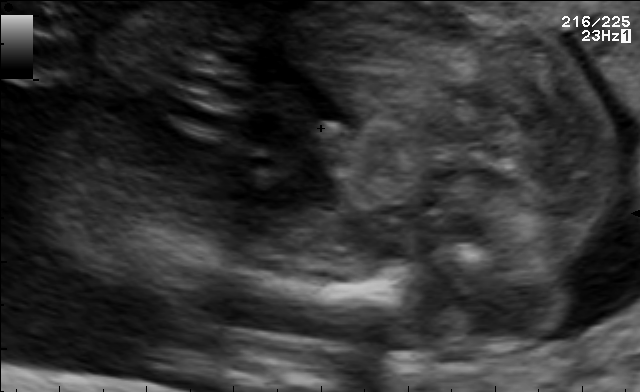
Identify the standard plane in this ultrasound image: fetal abdomen, fetal brain, fetal femur, fetal thorax, maternal cervix, or other. If it's fetal brain and one of the three standard brain planes (trans-thalamic, trans-cerebellum, trans-ventricular), name which.

Other